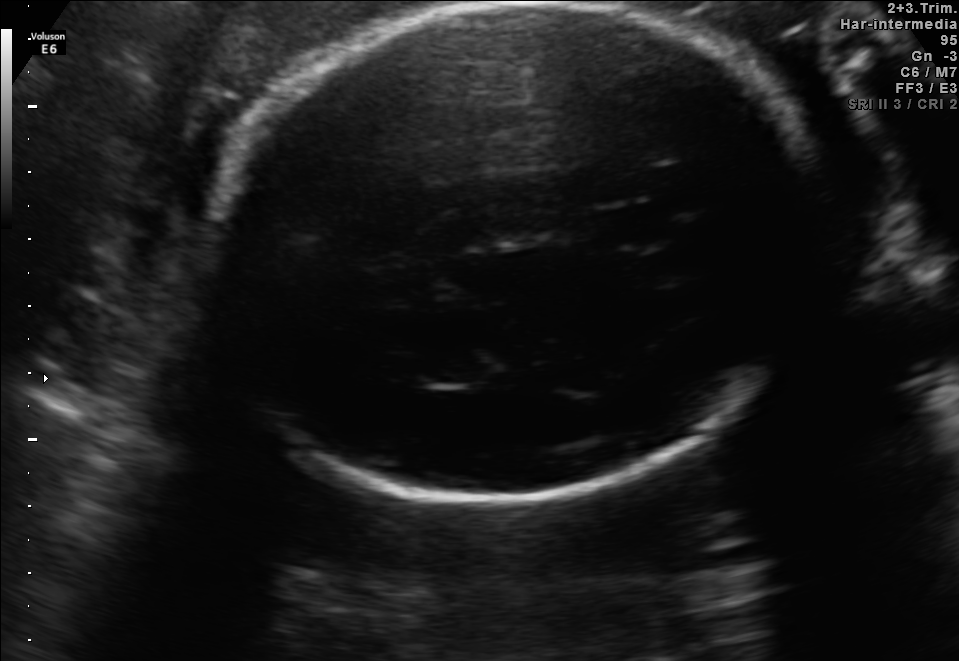
In this fetal brain, trans-thalamic plane, give the bounding box of the fetal head.

[207,3,824,502]